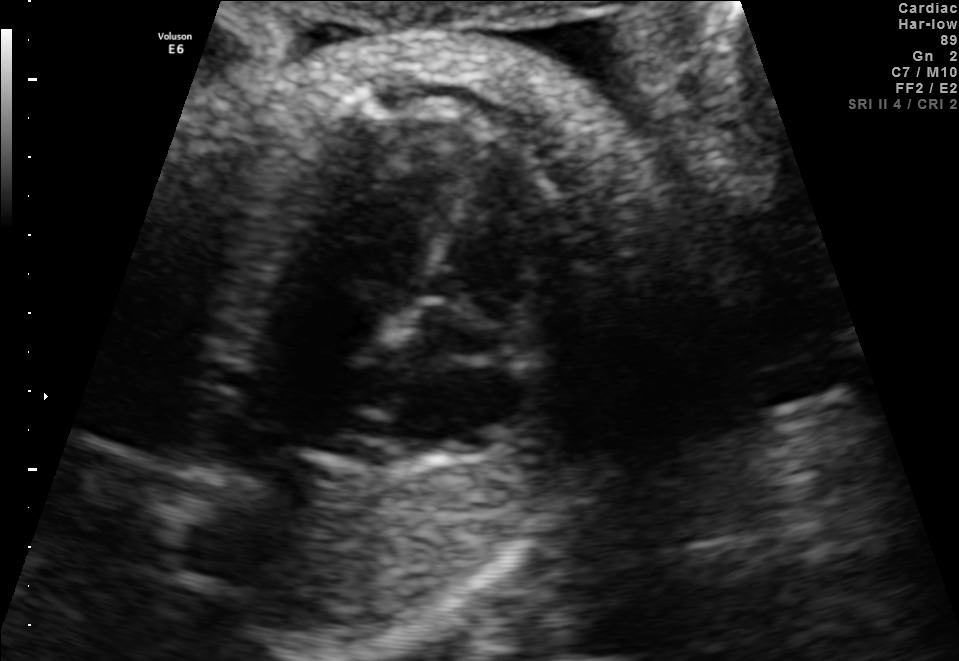
Which standard ultrasound plane is shown: fetal abdomen, fetal brain, fetal femur, fetal thorax, maternal cervix, or other? If it's fetal brain and one of the three standard brain planes (trans-thalamic, trans-cerebellum, trans-ventricular), name which.

Fetal thorax